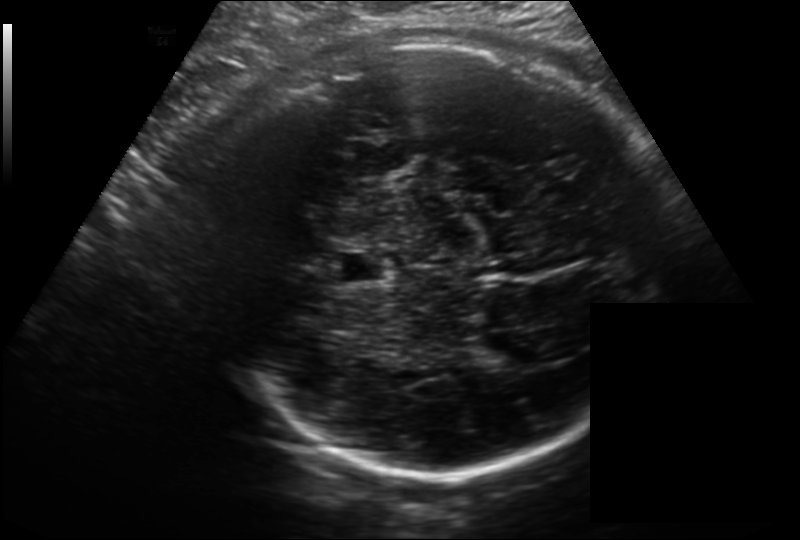
Fetal head ultrasound. Image width: 171.5 mm. Where is the lateral ventricle?

Lateral ventricle bounding box: [473,332,535,371]